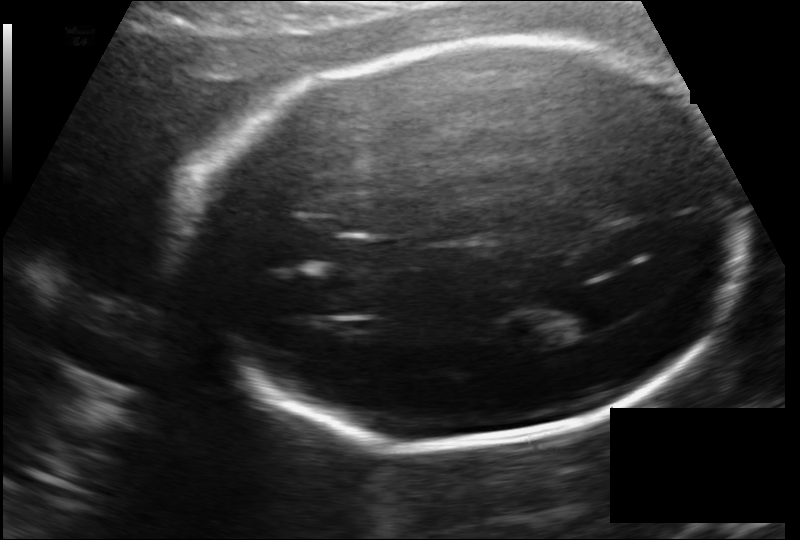
In this fetal head ultrasound, give the bounding box of the fetal head. Image width: 112.6 mm.

[192,44,743,449]